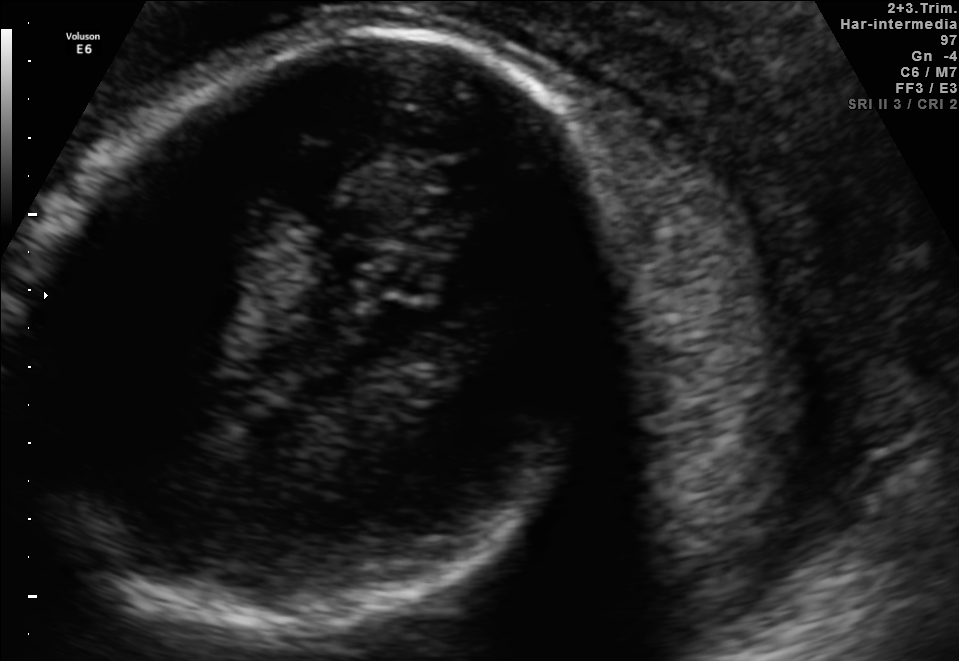
Classify this ultrasound image as one of these — fetal abdomen, fetal brain, fetal femur, fetal thorax, maternal cervix, or other. If it's fetal brain and one of the three standard brain planes (trans-thalamic, trans-cerebellum, trans-ventricular), name which.

Fetal brain